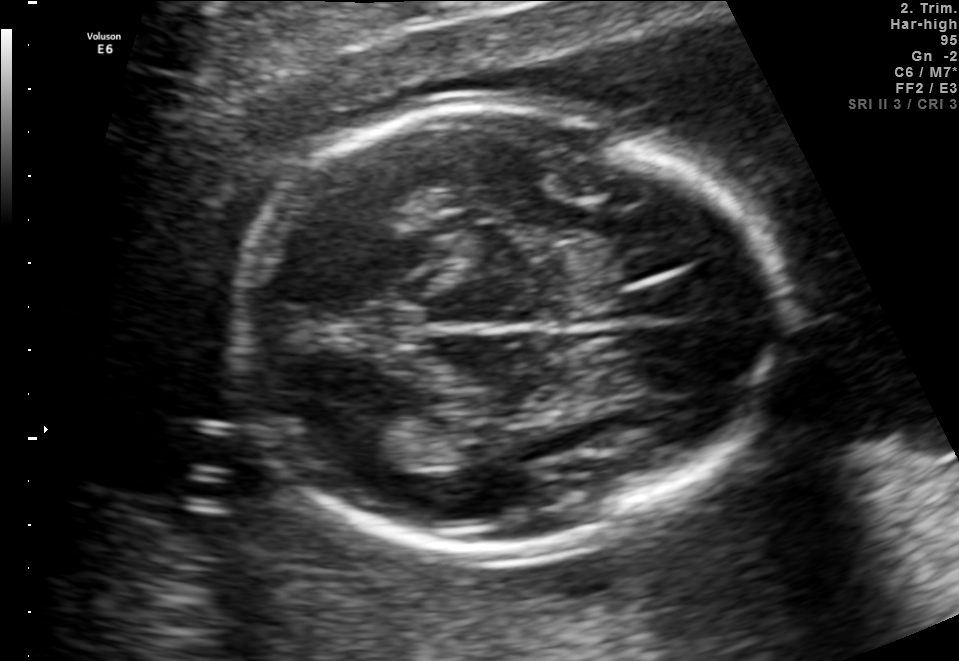
Fetal brain, trans-thalamic plane. Give [x1,y1,x2,y2] bounding boxes for each visible structure among: fetal head, CSP, LV.

Head: [231,110,786,549]
Lateral ventricle: [334,417,422,471]